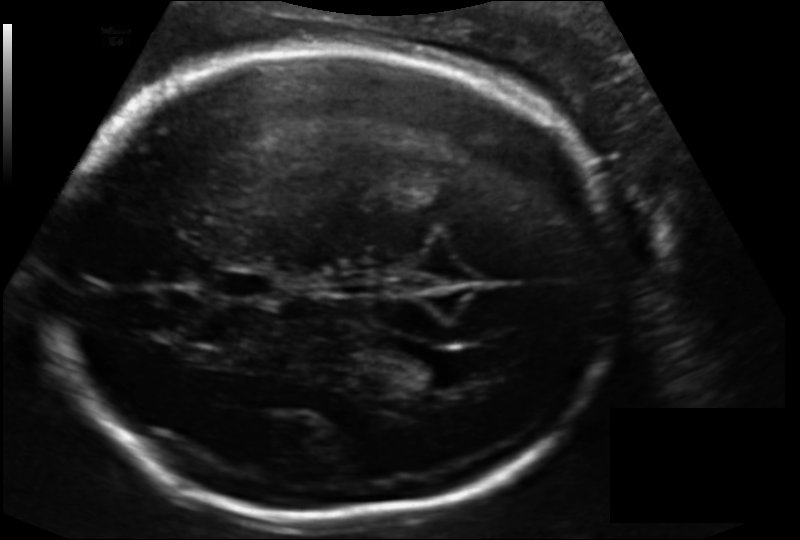
What is the fetal head circumference? Image width is 124.7 mm.

259.3 mm